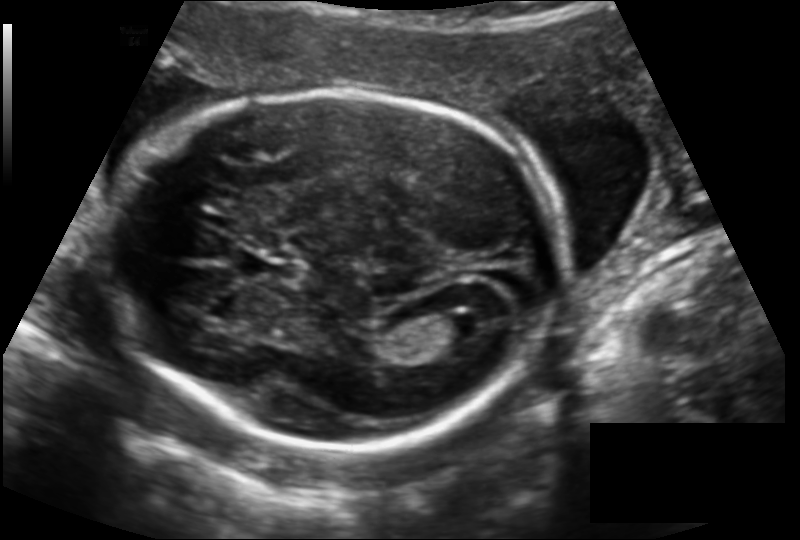
What is the fetal head circumference? Image width is 113.5 mm.

185.9 mm